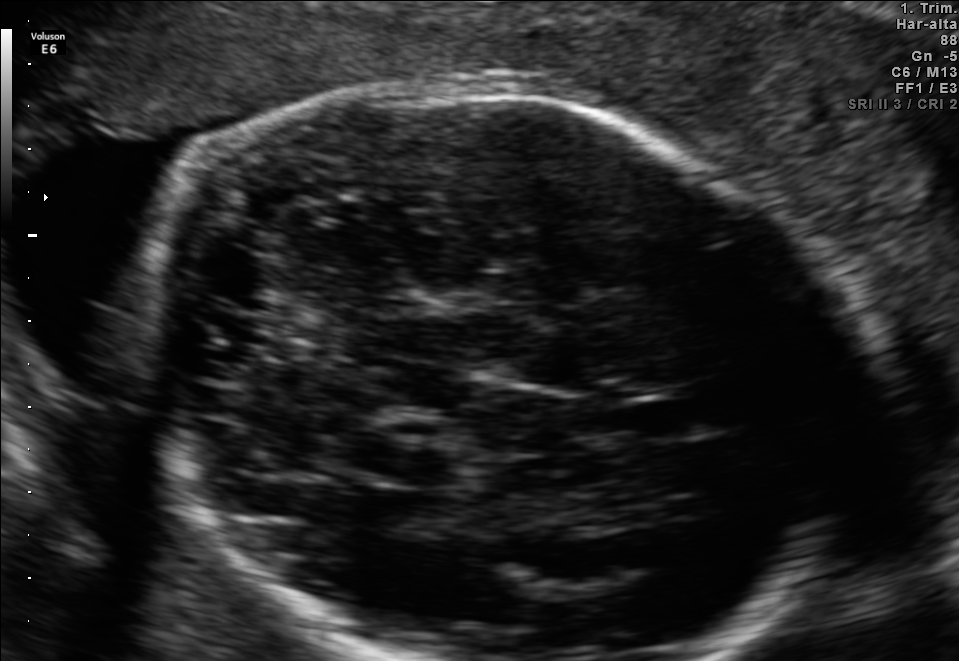
In this fetal brain, trans-thalamic plane, give bounding boxes for the head outline, cavum septum pellucidum (CSP), and lateral ventricle (LV), where visible.

Head: [131,72,838,657]